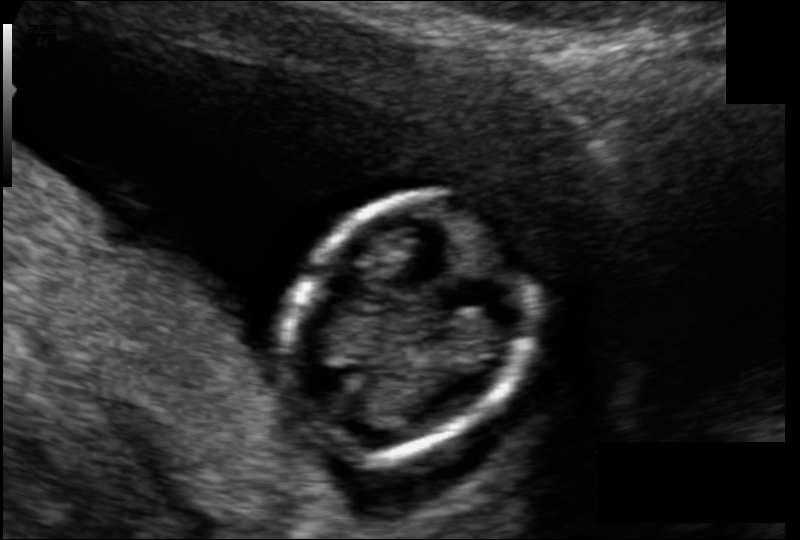
Measure the fetal head circumference shown in this ultrasound image. Image width: 71.6 mm.

Head circumference: 75.2 mm.